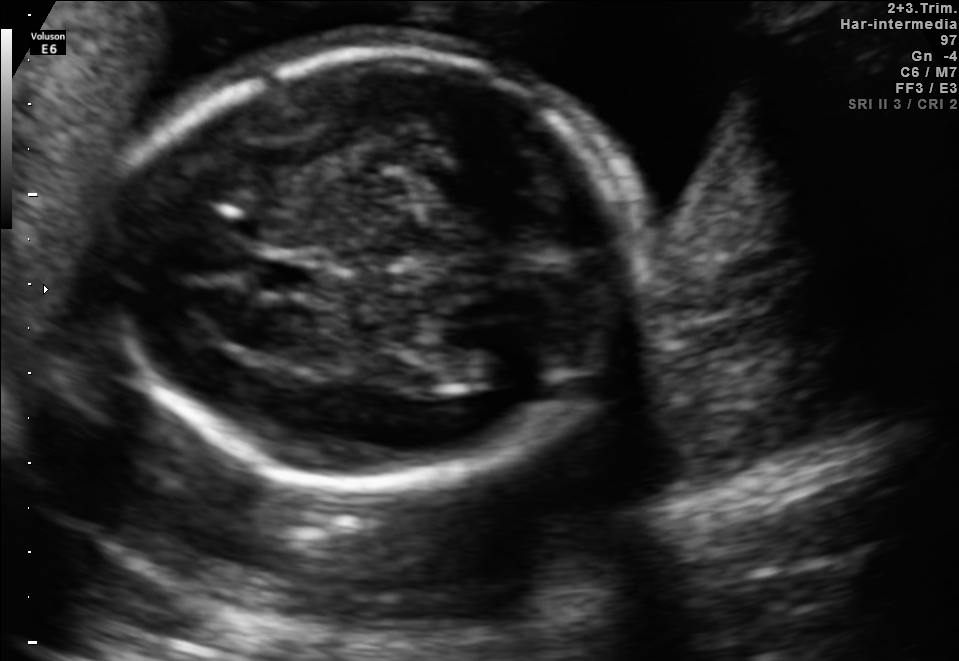
Fetal brain, trans-thalamic plane. Give [x1,y1,x2,y2] bounding boxes for each visible structure among: fetal head, CSP, LV.

Head: [111,48,648,473]
CSP: [255,260,323,294]
Lateral ventricle: [419,323,522,387]